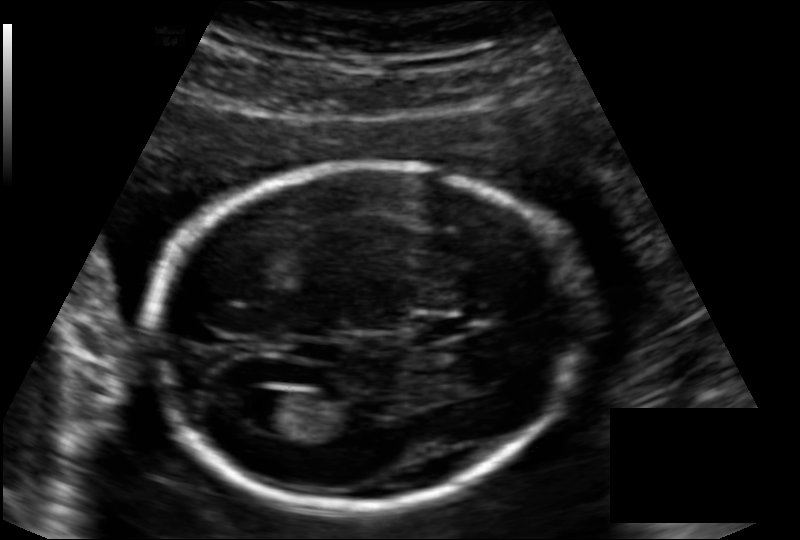
Measure the fetal head circumference shown in this ultrasound image. Image width: 108.5 mm.

Head circumference: 173.3 mm.